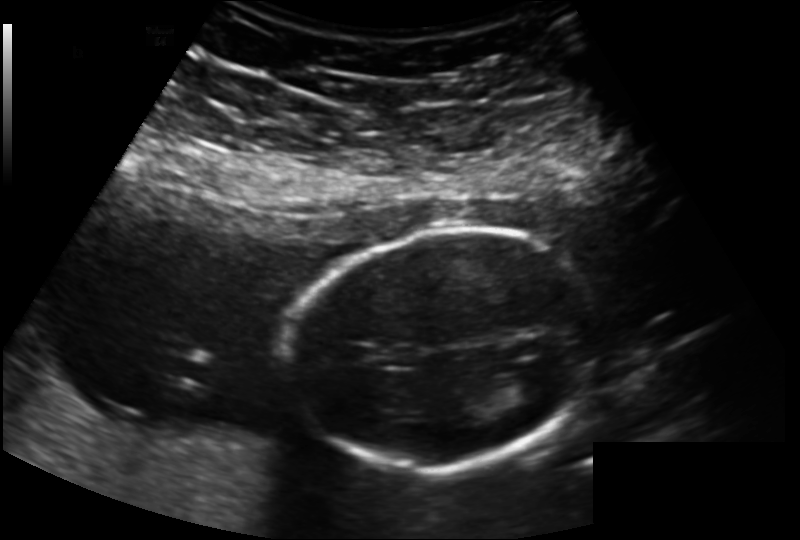
From this fetal ultrasound, estimate the head circumference (image width 130.7 mm).

Head circumference: 145.7 mm.